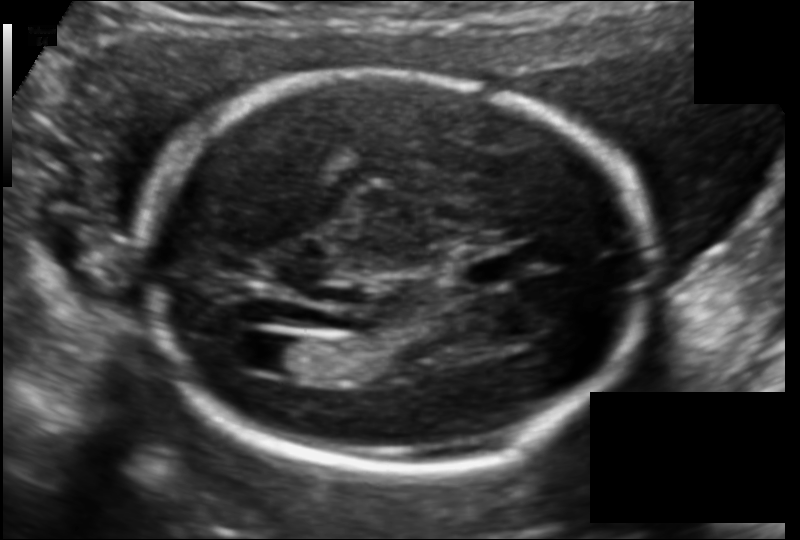
What is the fetal head circumference? Image width is 97.5 mm.

177.8 mm